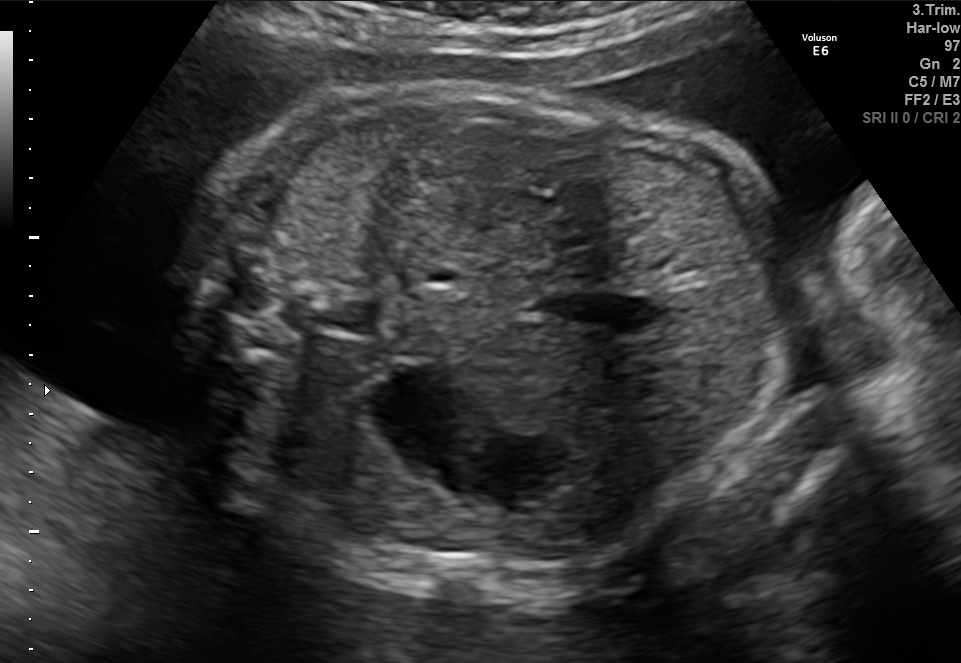
This is a 2D ultrasound frame. Does it show fetal abdomen, fetal brain, fetal femur, fetal thorax, maternal cervix, or other? If it's fetal brain and one of the three standard brain planes (trans-thalamic, trans-cerebellum, trans-ventricular), name which.

Fetal abdomen